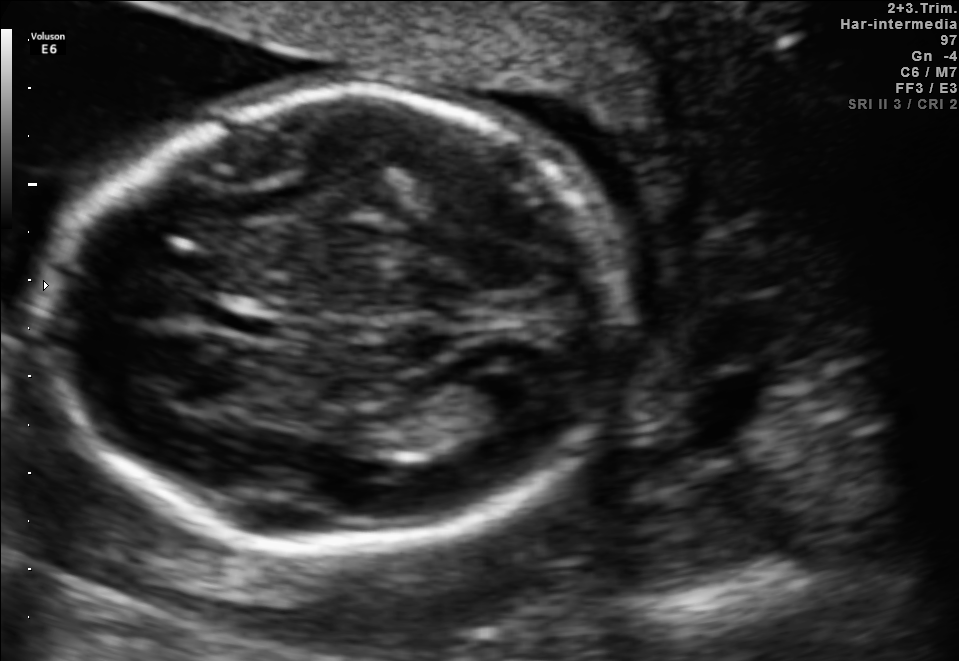
Fetal brain, trans-ventricular plane. Give [x1,y1,x2,y2] bounding boxes for each visible structure among: fetal head, CSP, LV.

Head: [41,81,646,560]
CSP: [213,307,280,341]
Lateral ventricle: [453,340,556,431]